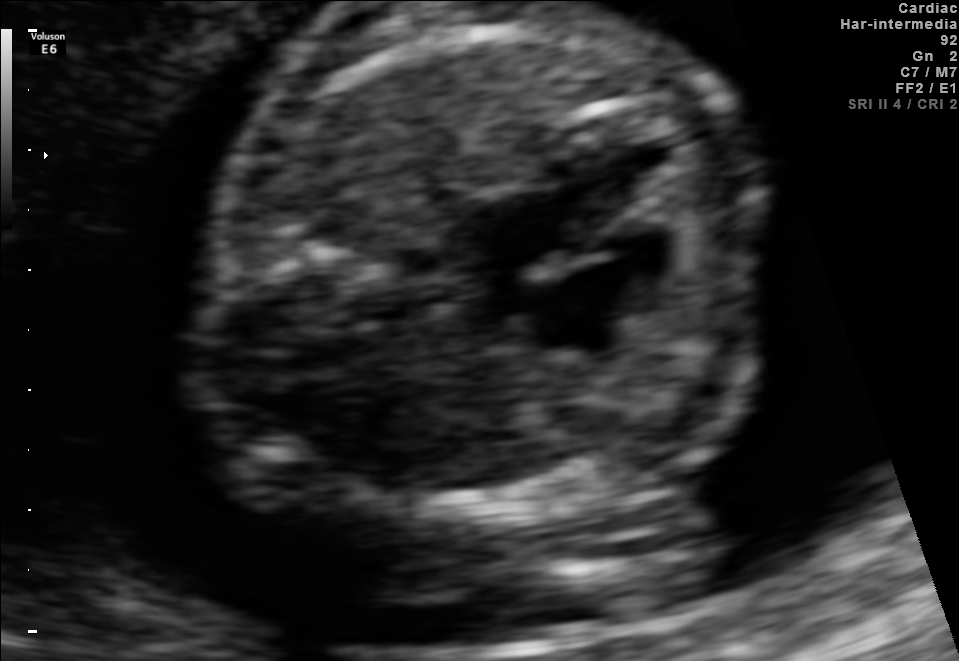
Which standard ultrasound plane is shown: fetal abdomen, fetal brain, fetal femur, fetal thorax, maternal cervix, or other? If it's fetal brain and one of the three standard brain planes (trans-thalamic, trans-cerebellum, trans-ventricular), name which.

Fetal thorax